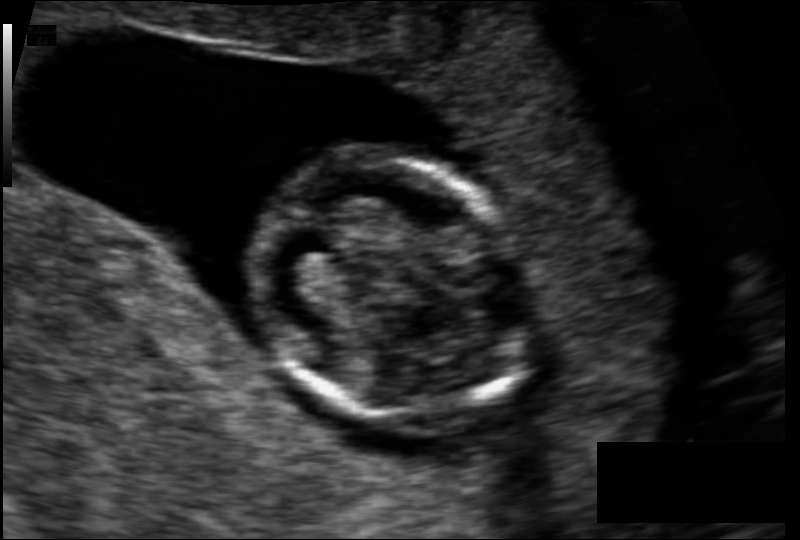
Estimate the fetal head circumference from this 2D ultrasound.

Head circumference: 84.6 mm (image width 75.6 mm).